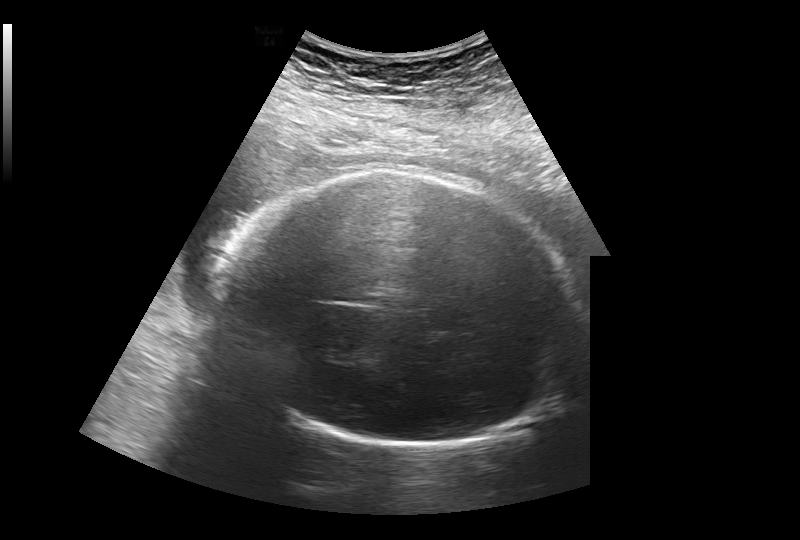
Fetal head ultrasound. Image width: 246.2 mm. Locate the fetal head.

Head: [221,172,577,447]